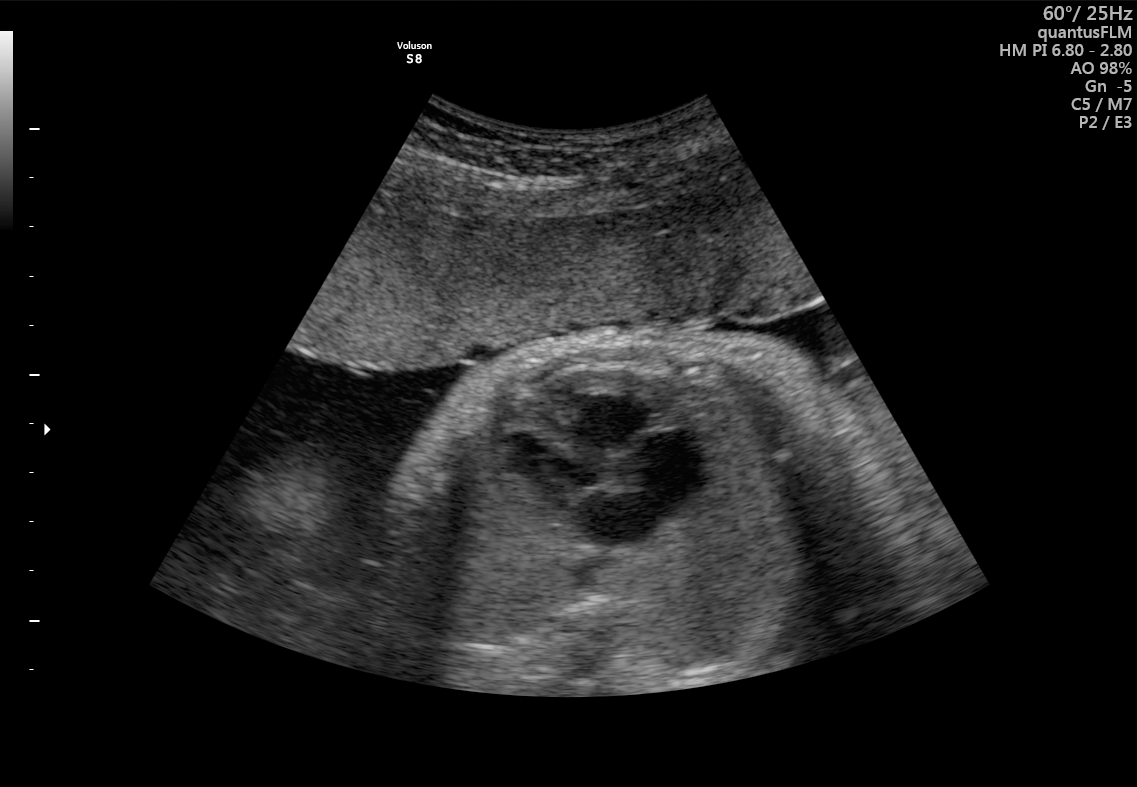
Classify this ultrasound image as one of these — fetal abdomen, fetal brain, fetal femur, fetal thorax, maternal cervix, or other. If it's fetal brain and one of the three standard brain planes (trans-thalamic, trans-cerebellum, trans-ventricular), name which.

Fetal thorax